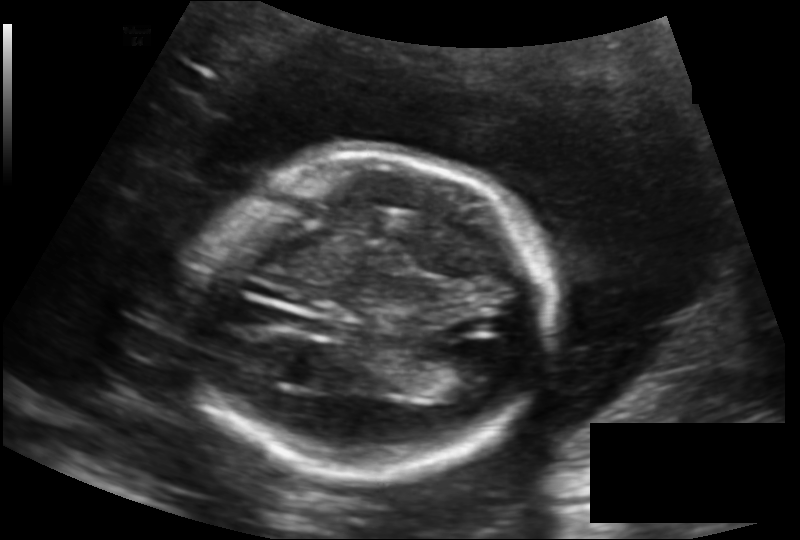
Estimate the fetal head circumference from this 2D ultrasound. Image width: 122.9 mm.

Head circumference: 172.1 mm.